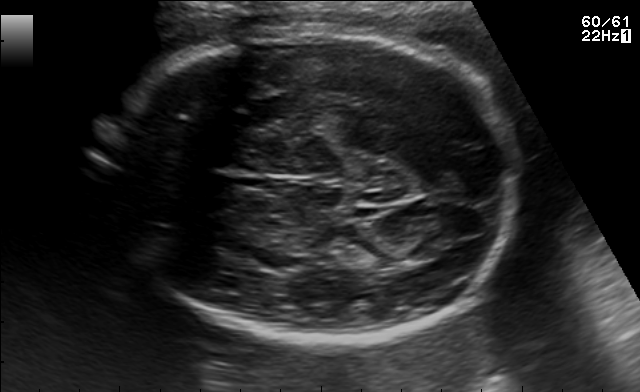
In this fetal brain, trans-thalamic plane, give bounding boxes for the head outline, cavum septum pellucidum (CSP), and lateral ventricle (LV), where visible.

Head: [100,25,523,349]